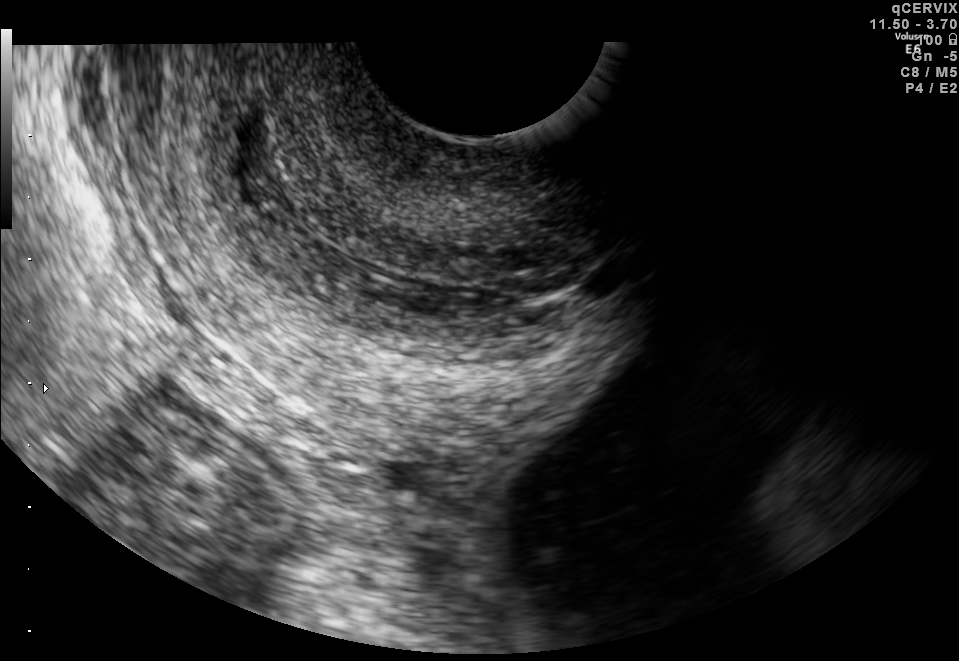
Which standard ultrasound plane is shown: fetal abdomen, fetal brain, fetal femur, fetal thorax, maternal cervix, or other? If it's fetal brain and one of the three standard brain planes (trans-thalamic, trans-cerebellum, trans-ventricular), name which.

Maternal cervix